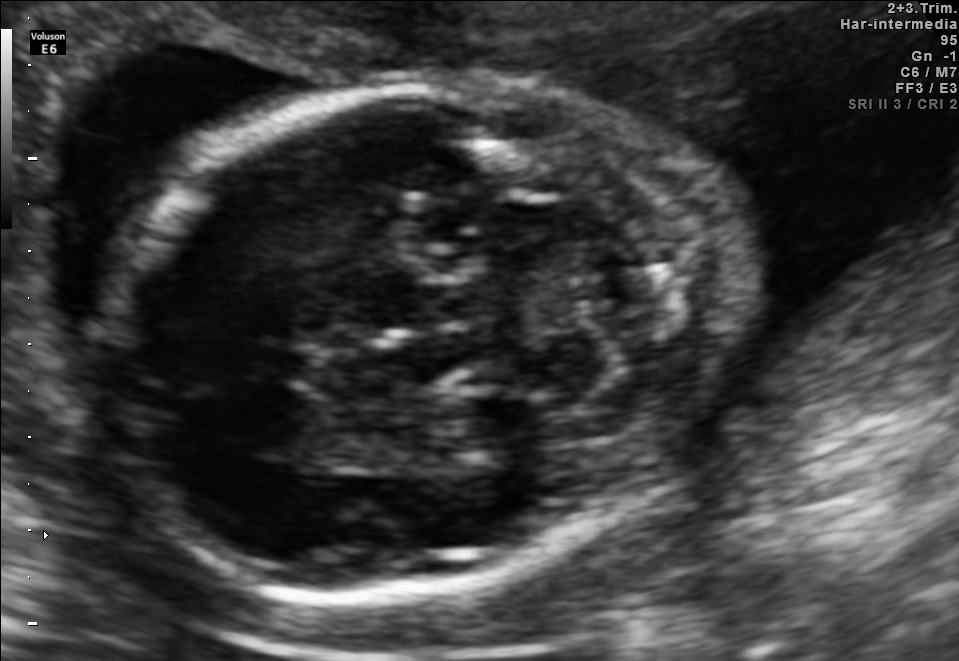
Fetal brain, trans-cerebellum plane. Locate the fetal head.

Head: [102,78,745,591]